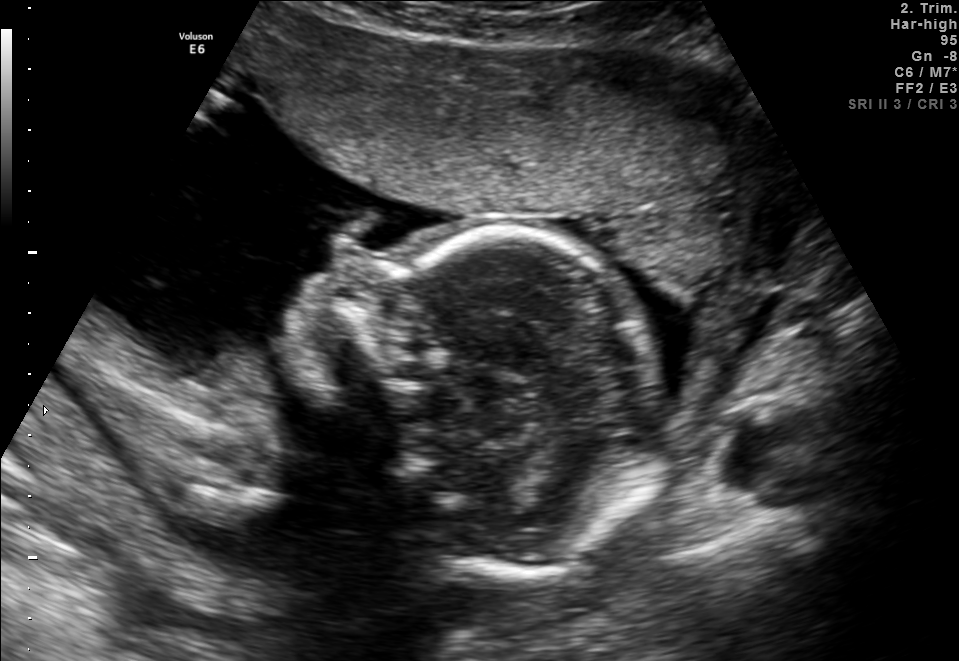
Which standard ultrasound plane is shown: fetal abdomen, fetal brain, fetal femur, fetal thorax, maternal cervix, or other? If it's fetal brain and one of the three standard brain planes (trans-thalamic, trans-cerebellum, trans-ventricular), name which.

Other